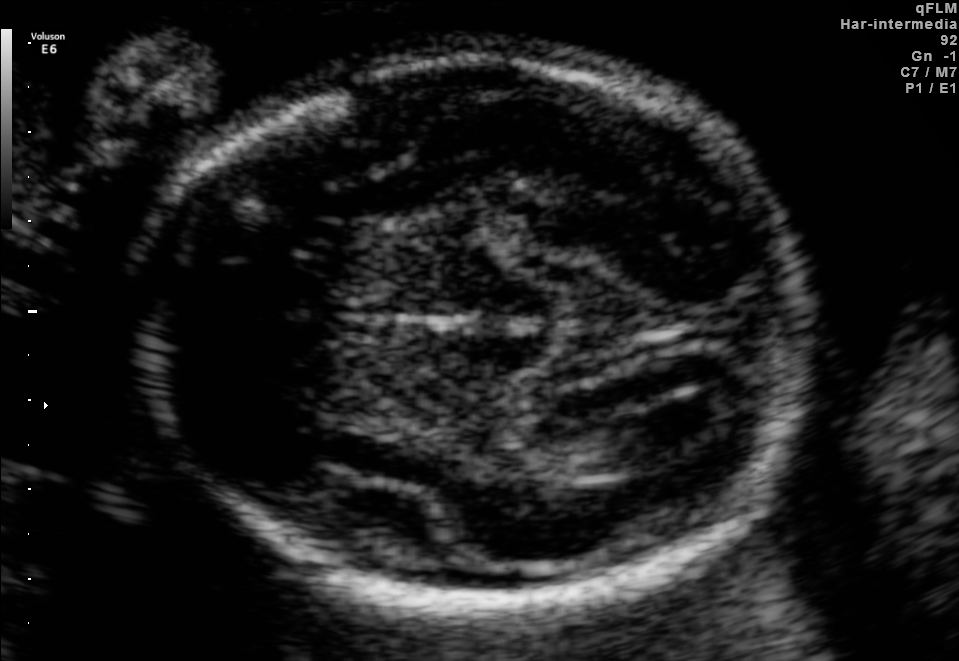
Fetal brain, trans-thalamic plane. Locate the fetal head and, if visible, the cavum septum pellucidum (CSP) and lateral ventricle (LV). Give bounding boxes as [x1,y1,x2,y2].

Head: [134,56,817,601]
Lateral ventricle: [554,395,710,481]